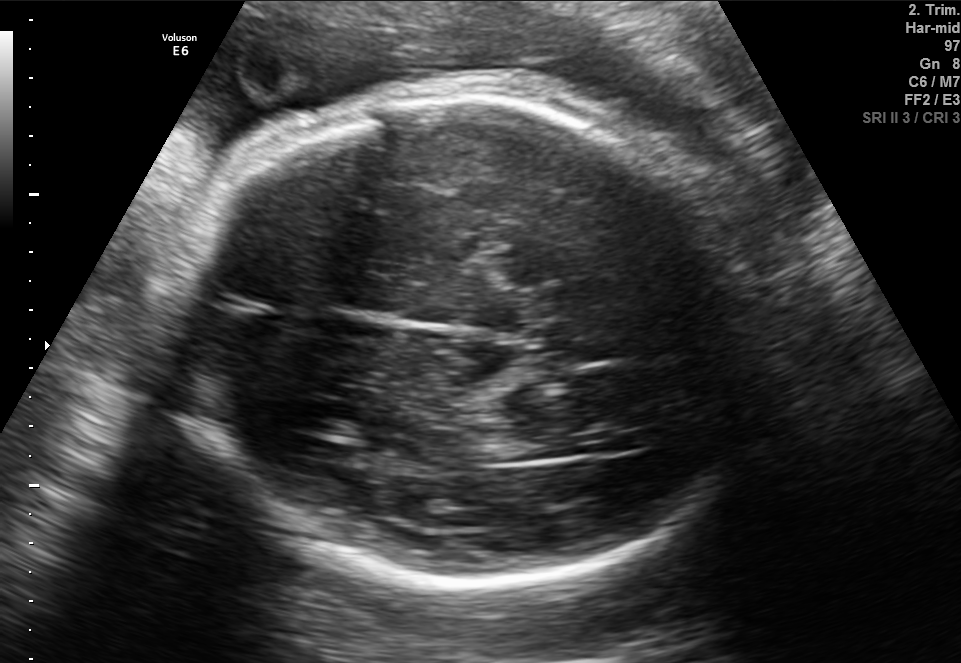
Fetal brain, trans-thalamic plane. Locate the fetal head and, if visible, the cavum septum pellucidum (CSP) and lateral ventricle (LV). Give bounding boxes as [x1,y1,x2,y2].

Head: [191,103,766,588]